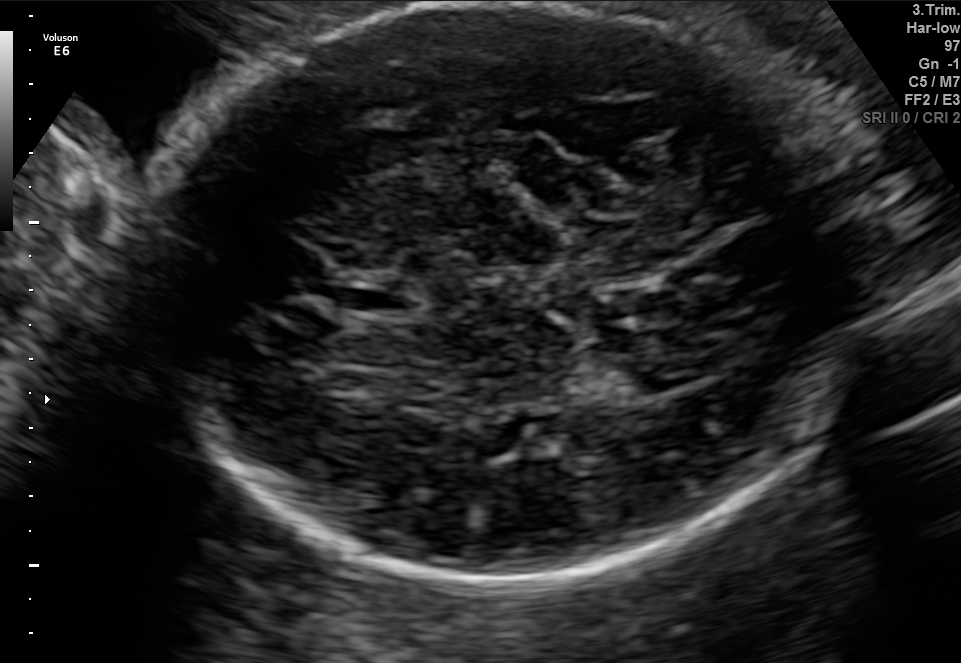
Fetal brain, trans-thalamic plane. Where is the lateral ventricle?

Lateral ventricle bounding box: [618,339,715,405]